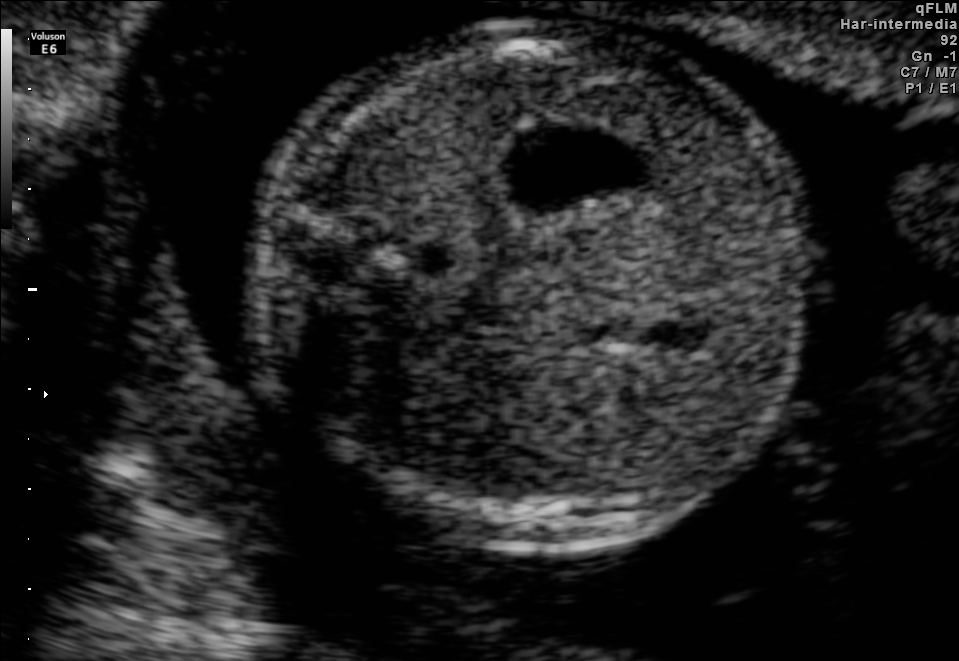
This is a 2D ultrasound frame. Does it show fetal abdomen, fetal brain, fetal femur, fetal thorax, maternal cervix, or other? If it's fetal brain and one of the three standard brain planes (trans-thalamic, trans-cerebellum, trans-ventricular), name which.

Fetal abdomen